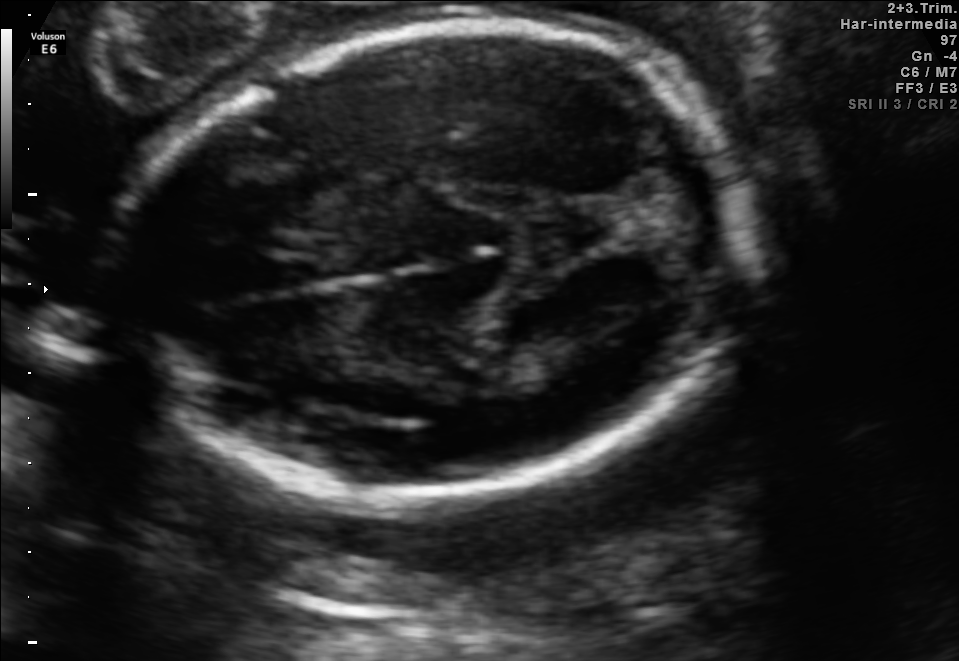
In this fetal brain, trans-thalamic plane, give the bounding box of the fetal head.

[122,26,747,511]